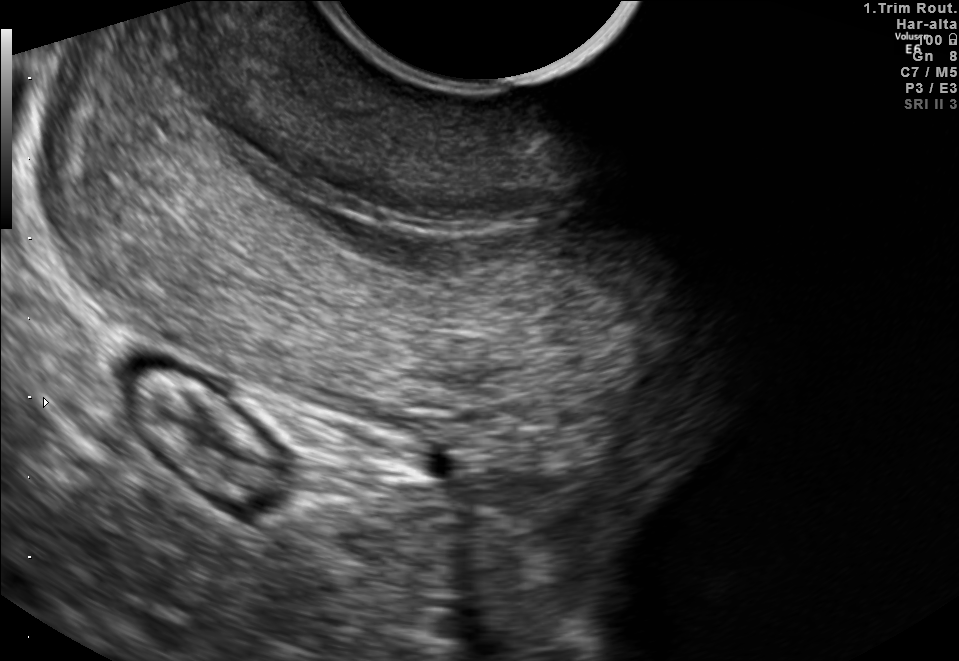
Which standard ultrasound plane is shown: fetal abdomen, fetal brain, fetal femur, fetal thorax, maternal cervix, or other? If it's fetal brain and one of the three standard brain planes (trans-thalamic, trans-cerebellum, trans-ventricular), name which.

Maternal cervix